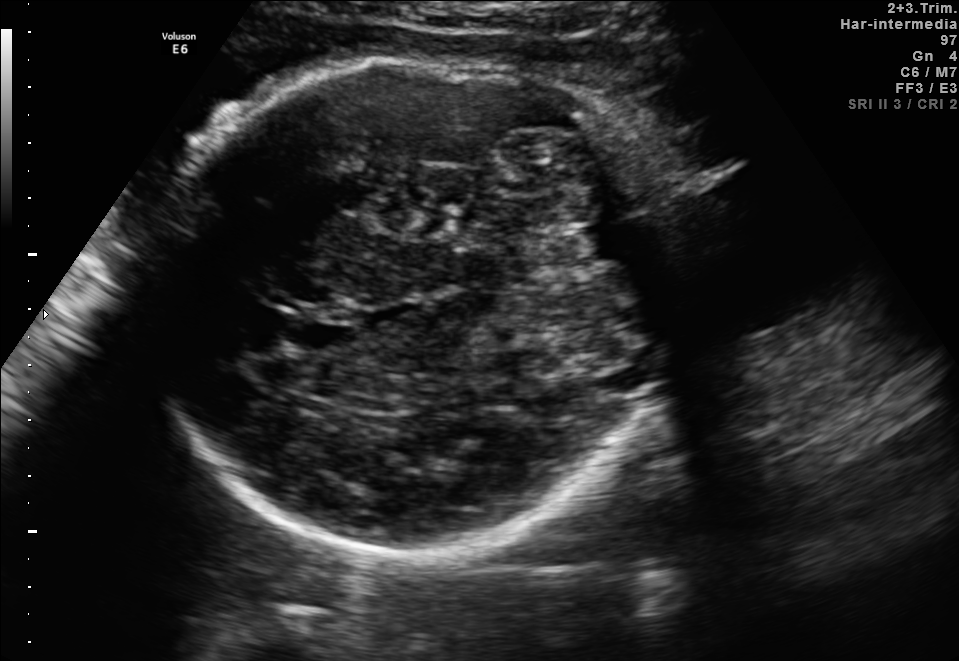
Fetal brain, trans-thalamic plane. Where is the fetal head?

Head bounding box: [131,61,672,558]